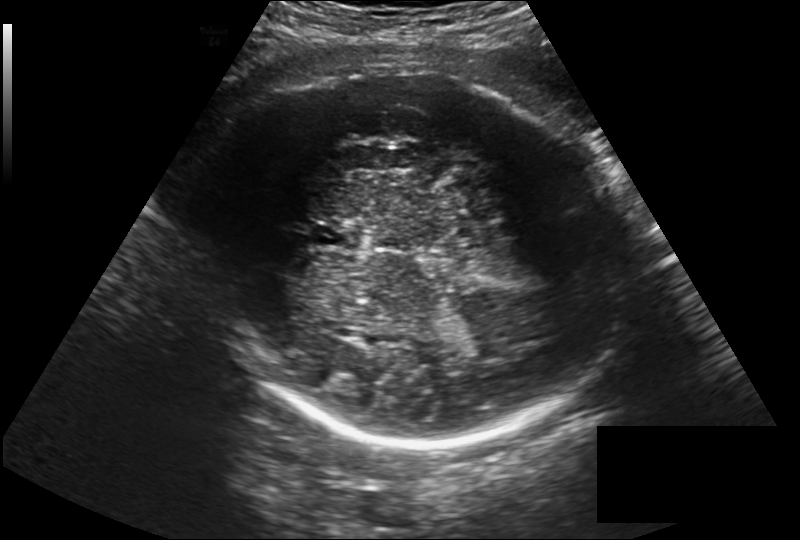
Estimate the fetal head circumference from this 2D ultrasound.

Head circumference: 335.0 mm (image width 205.7 mm).